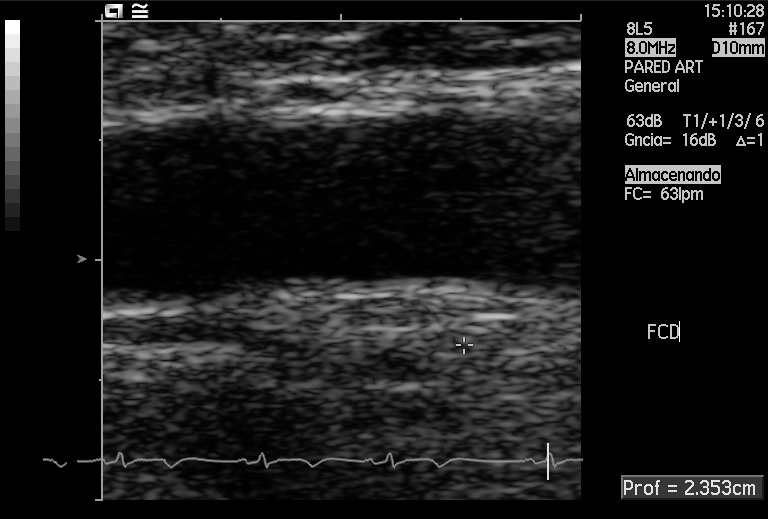
This is a 2D ultrasound frame. Does it show fetal abdomen, fetal brain, fetal femur, fetal thorax, maternal cervix, or other? If it's fetal brain and one of the three standard brain planes (trans-thalamic, trans-cerebellum, trans-ventricular), name which.

Other